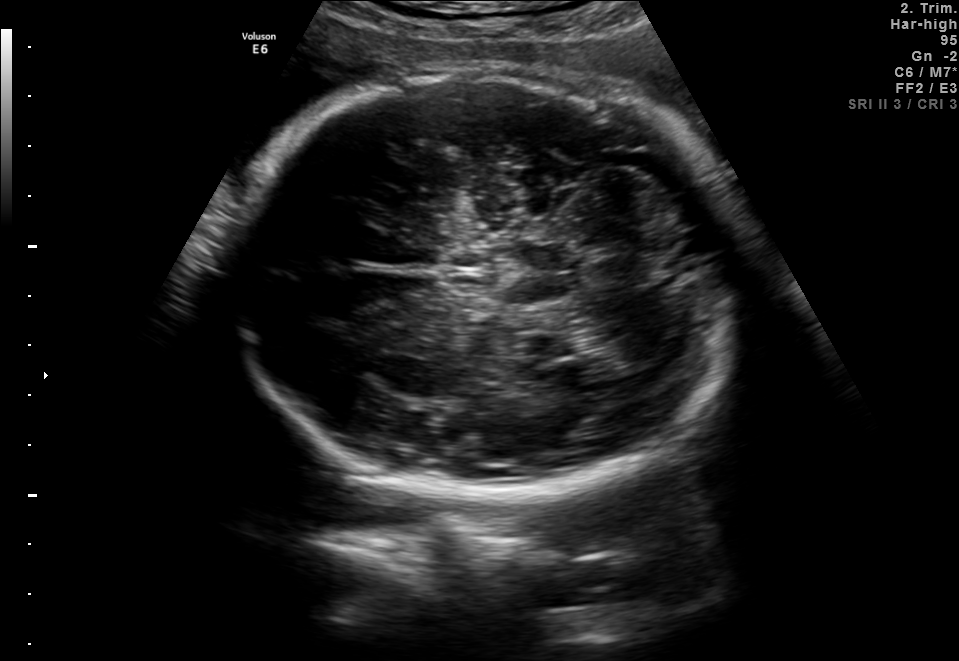
Fetal brain, trans-cerebellum plane. Locate the fetal head and, if visible, the cavum septum pellucidum (CSP) and lateral ventricle (LV). Give bounding boxes as [x1,y1,x2,y2].

Head: [233,69,736,496]